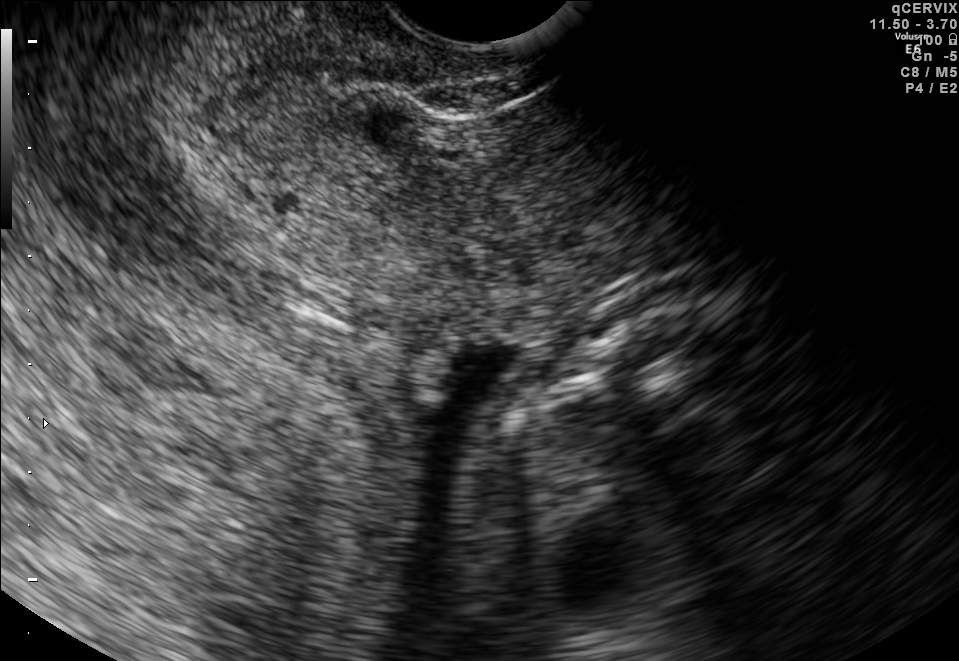
Which standard ultrasound plane is shown: fetal abdomen, fetal brain, fetal femur, fetal thorax, maternal cervix, or other? If it's fetal brain and one of the three standard brain planes (trans-thalamic, trans-cerebellum, trans-ventricular), name which.

Maternal cervix